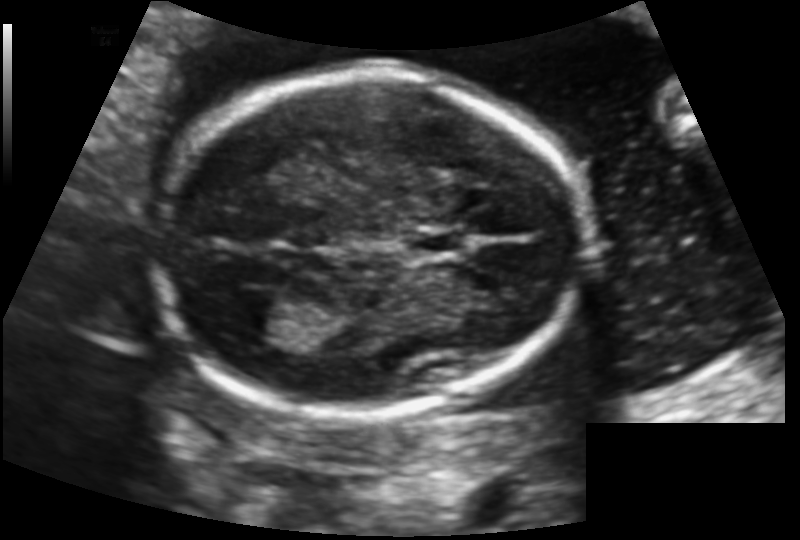
Fetal head ultrasound. Image width: 103.6 mm. Locate the fetal head.

Head: [152,68,585,413]